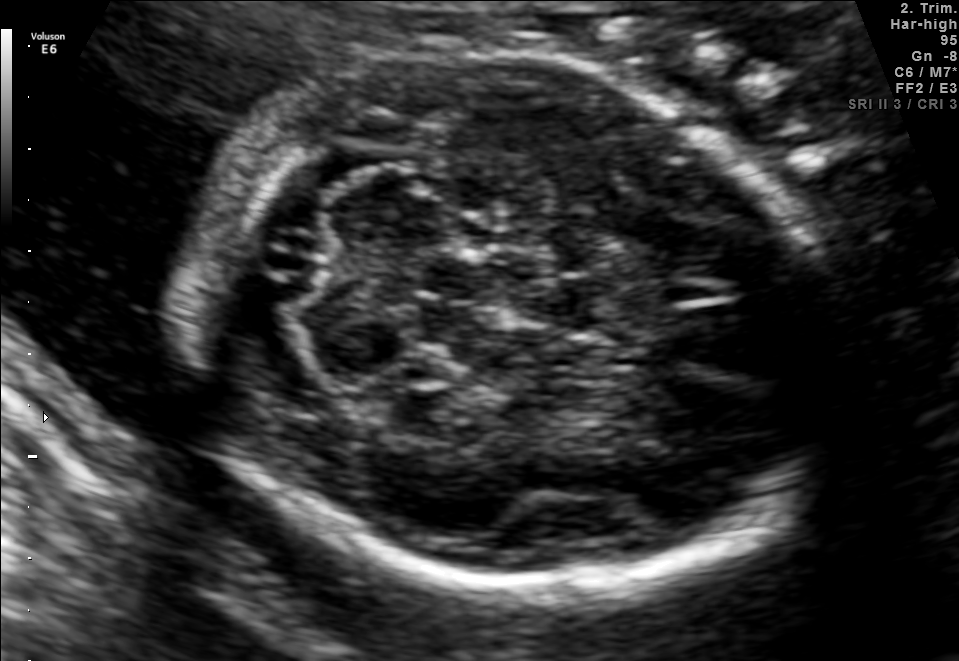
Fetal brain, trans-cerebellum plane. Where is the fetal head?

Head bounding box: [187,59,834,592]